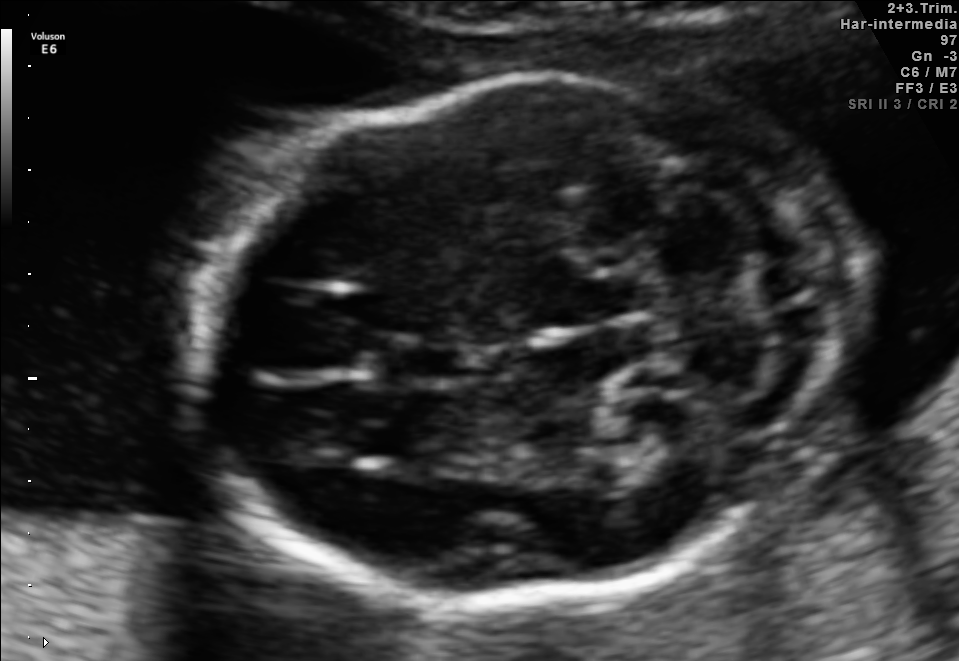
Fetal brain, trans-cerebellum plane. Where is the fetal head?

Head bounding box: [189,80,846,617]